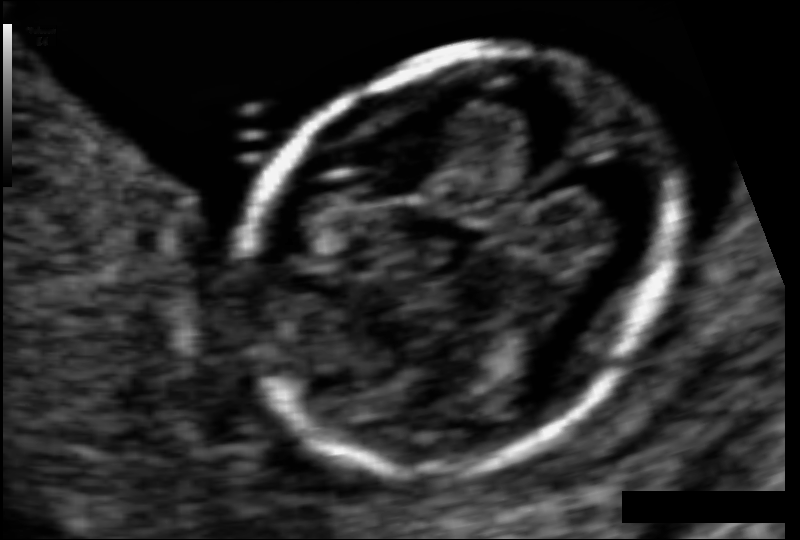
Fetal head ultrasound. Image width: 48.5 mm. Locate the fetal head and, if visible, the cavum septum pellucidum (CSP) and lateral ventricle (LV). Give bounding boxes as [x1,y1,x2,y2].

Head: [240,47,672,469]